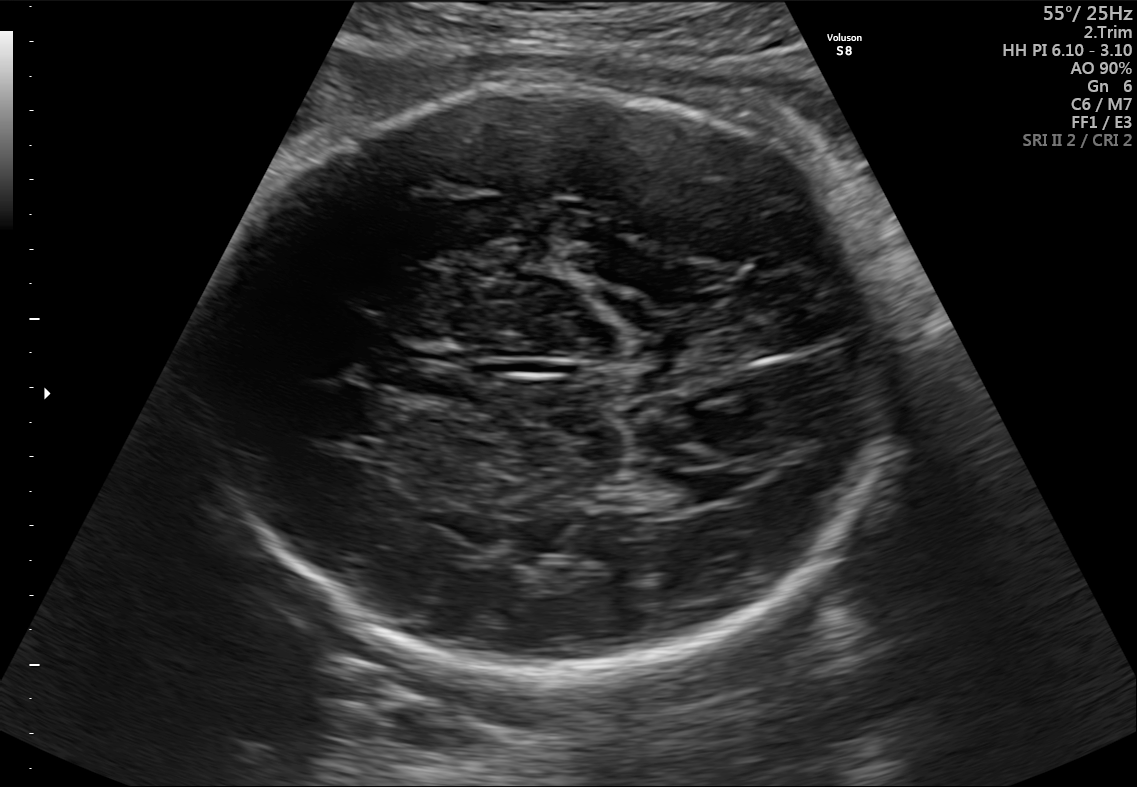
Fetal brain, trans-thalamic plane. Where is the lateral ventricle?

Lateral ventricle bounding box: [663,464,741,511]